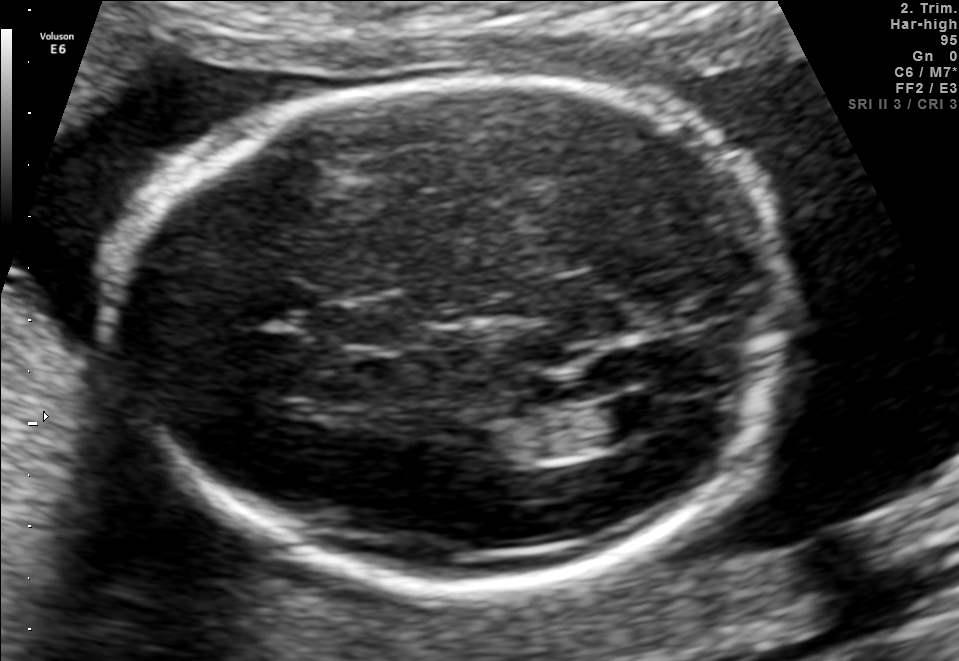
Fetal brain, trans-ventricular plane. Where is the fetal head?

Head bounding box: [103,80,786,587]